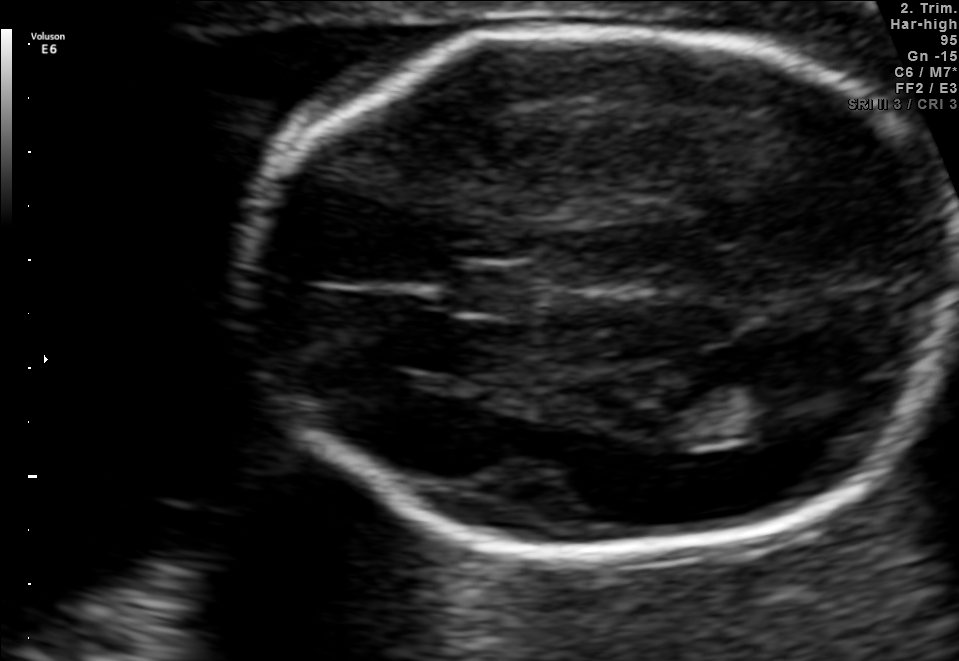
Fetal brain, trans-thalamic plane. Locate the lateral ventricle.

Lateral ventricle: [723,362,840,444]